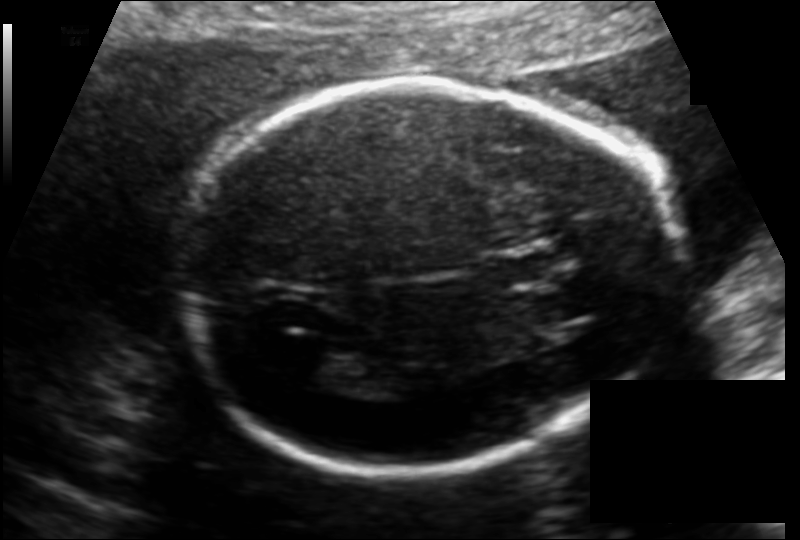
Fetal head ultrasound. Image width: 104.3 mm. Locate the cavum septum pellucidum.

CSP: [491,238,571,291]